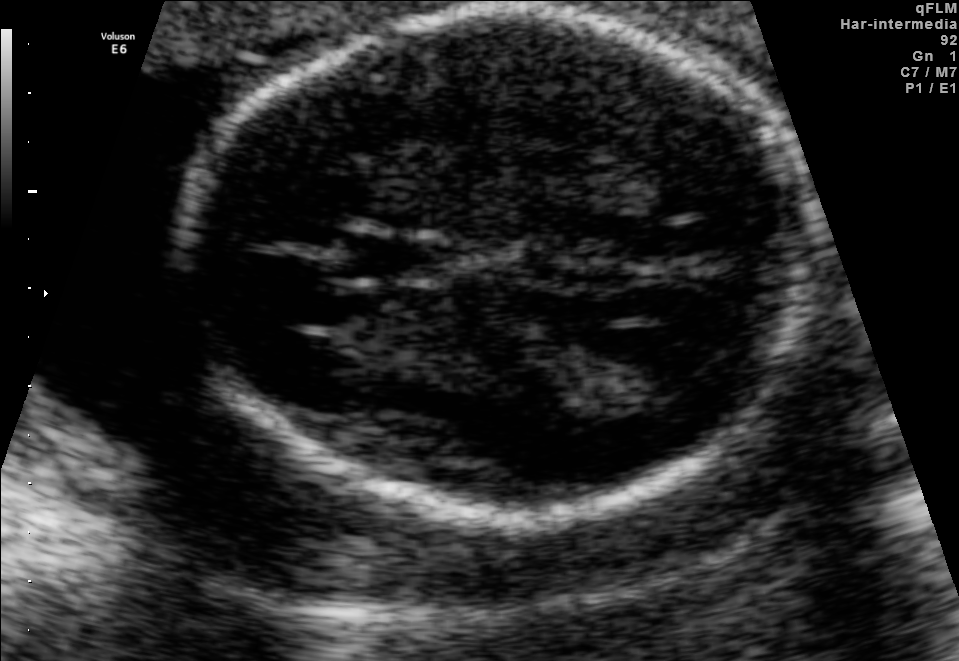
Fetal brain, trans-thalamic plane. Where is the cavum septum pellucidum?

CSP bounding box: [344,235,437,280]